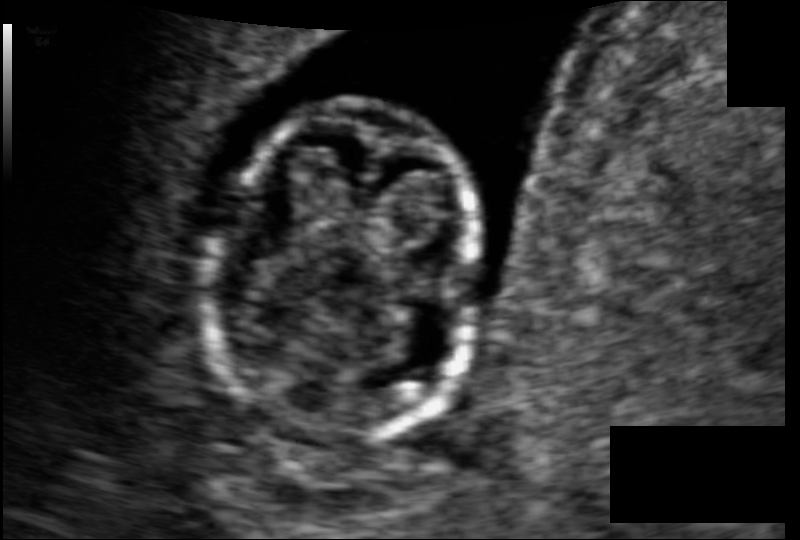
Fetal head ultrasound. Image width: 59.1 mm. Give [x1,y1,x2,y2] bounding boxes for each visible structure among: fetal head, CSP, LV.

Head: [212,103,478,440]